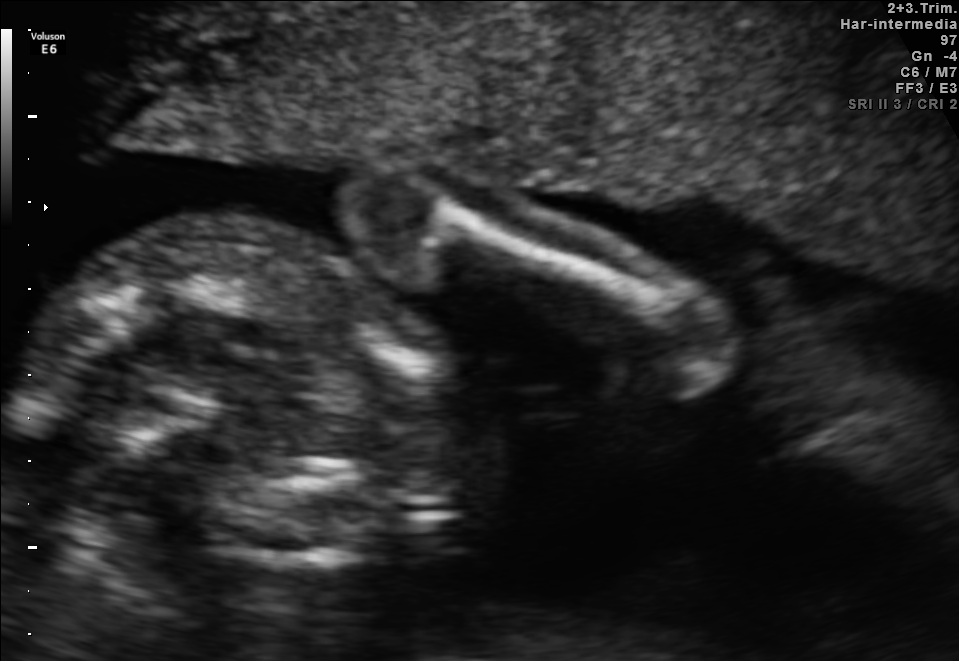
This is a 2D ultrasound frame. Does it show fetal abdomen, fetal brain, fetal femur, fetal thorax, maternal cervix, or other? If it's fetal brain and one of the three standard brain planes (trans-thalamic, trans-cerebellum, trans-ventricular), name which.

Other